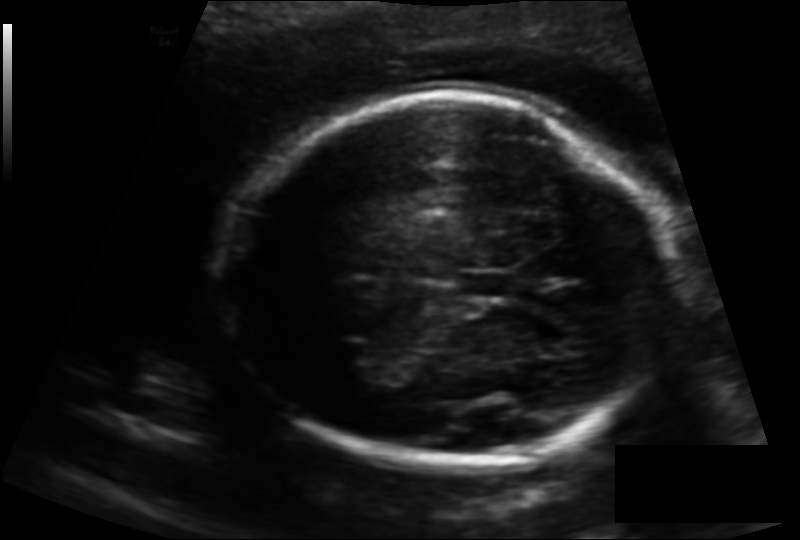
In this fetal head ultrasound, give the bounding box of the lateral ventricle. Image width: 112.7 mm.

[325,340,387,383]